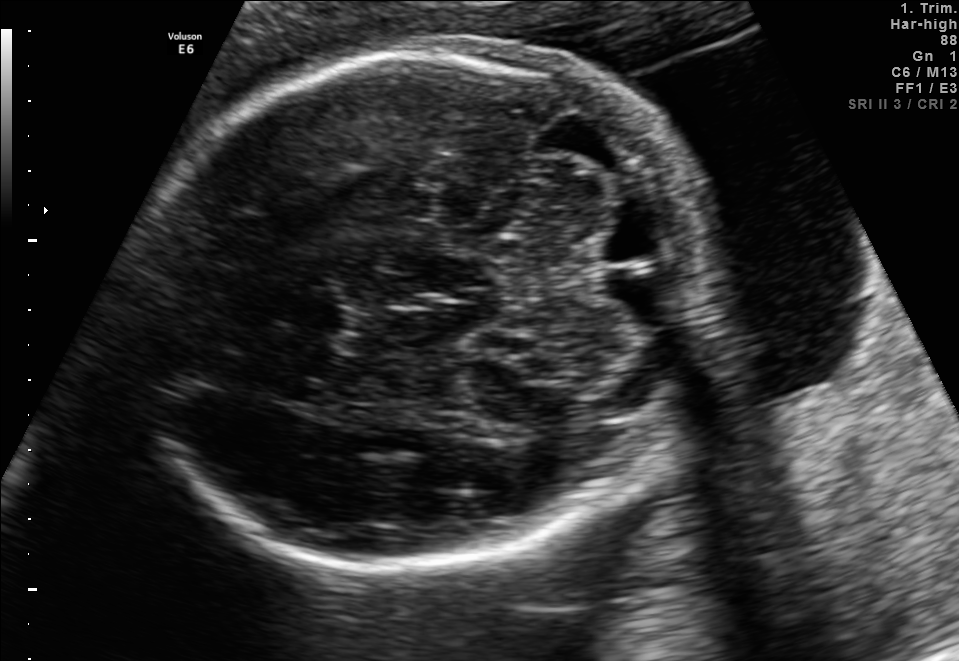
Fetal brain, trans-cerebellum plane. Where is the fetal head?

Head bounding box: [128,43,717,566]